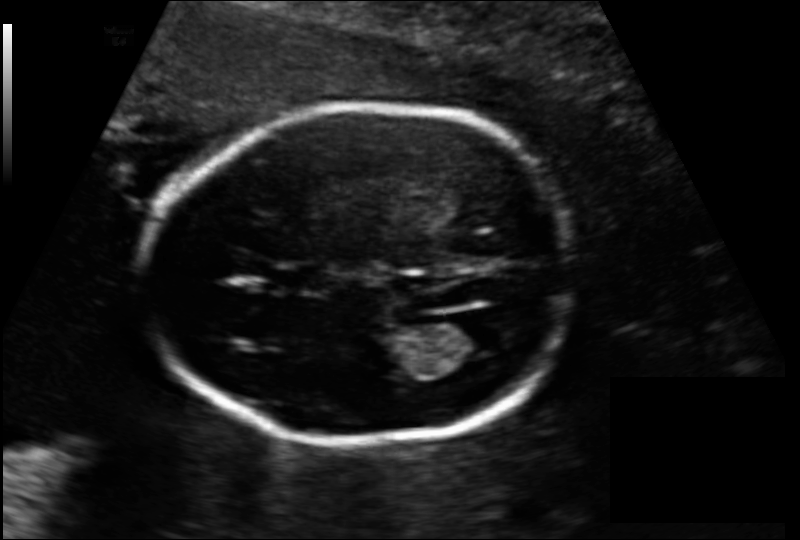
In this fetal head ultrasound, give the bounding box of the cavum septum pellucidum. Image width: 109.4 mm.

[267,264,328,291]